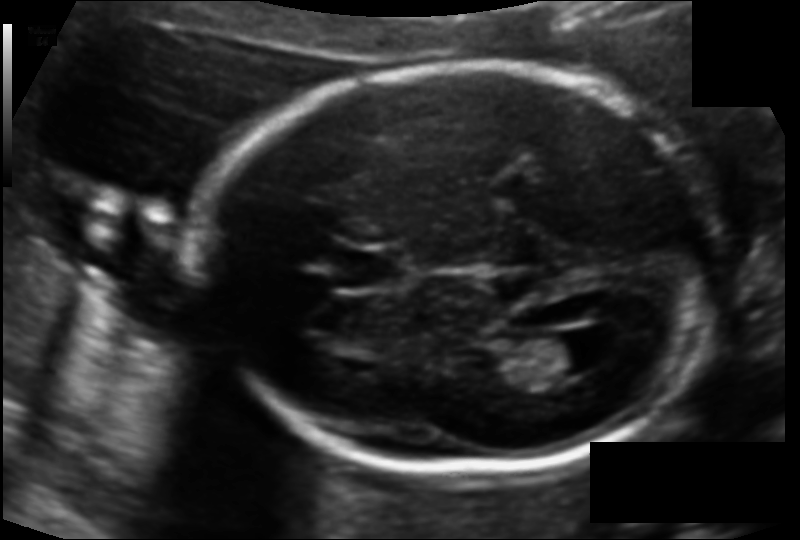
Fetal head ultrasound. Image width: 94.2 mm. Where is the fetal head?

Head bounding box: [208,65,714,469]